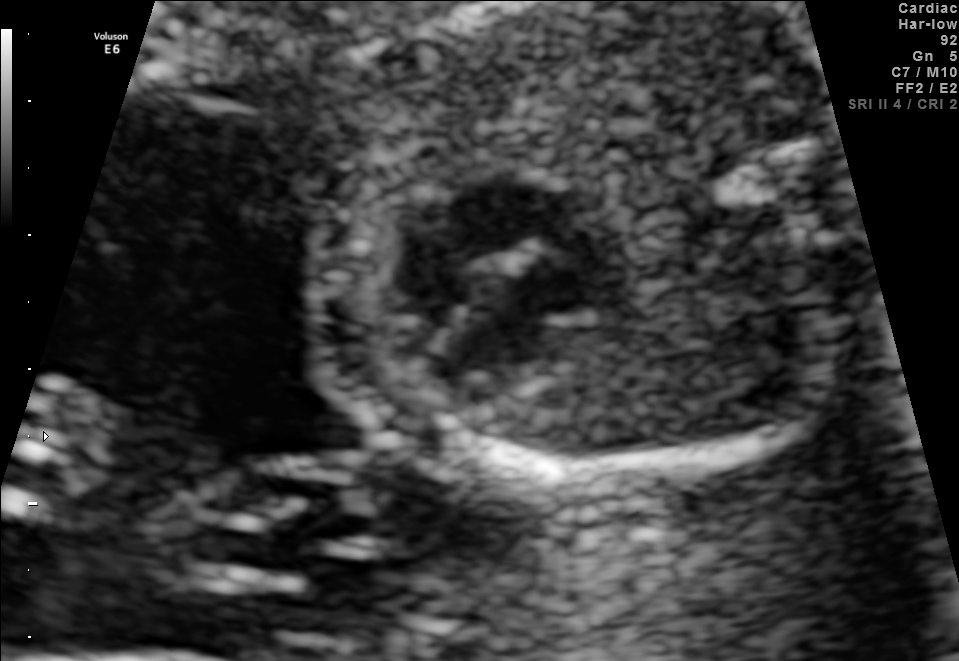
This is a 2D ultrasound frame. Does it show fetal abdomen, fetal brain, fetal femur, fetal thorax, maternal cervix, or other? If it's fetal brain and one of the three standard brain planes (trans-thalamic, trans-cerebellum, trans-ventricular), name which.

Fetal thorax